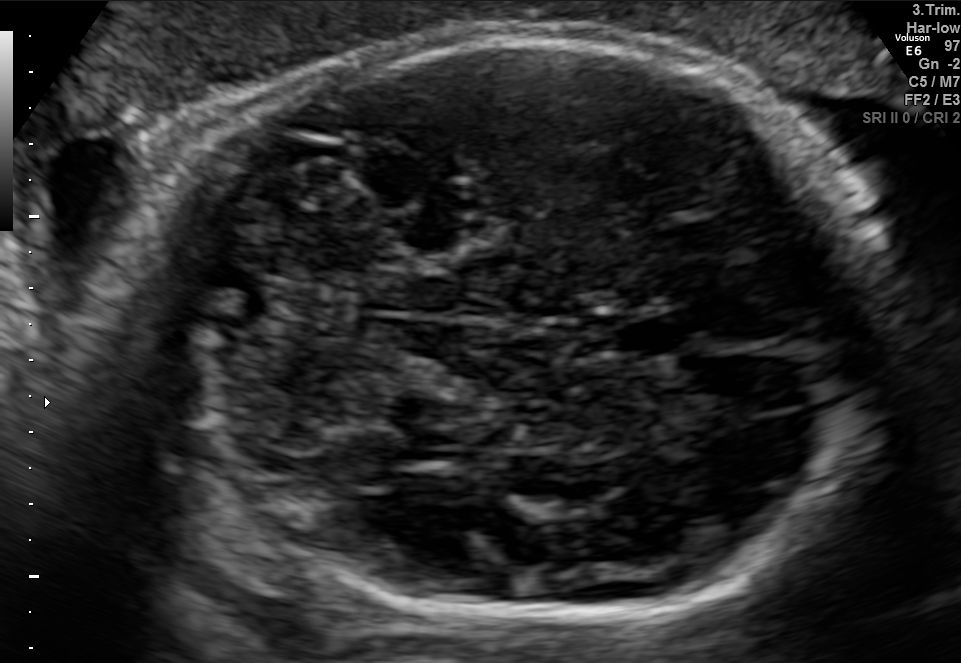
In this fetal brain, trans-cerebellum plane, give the bounding box of the fetal head.

[124,35,899,626]